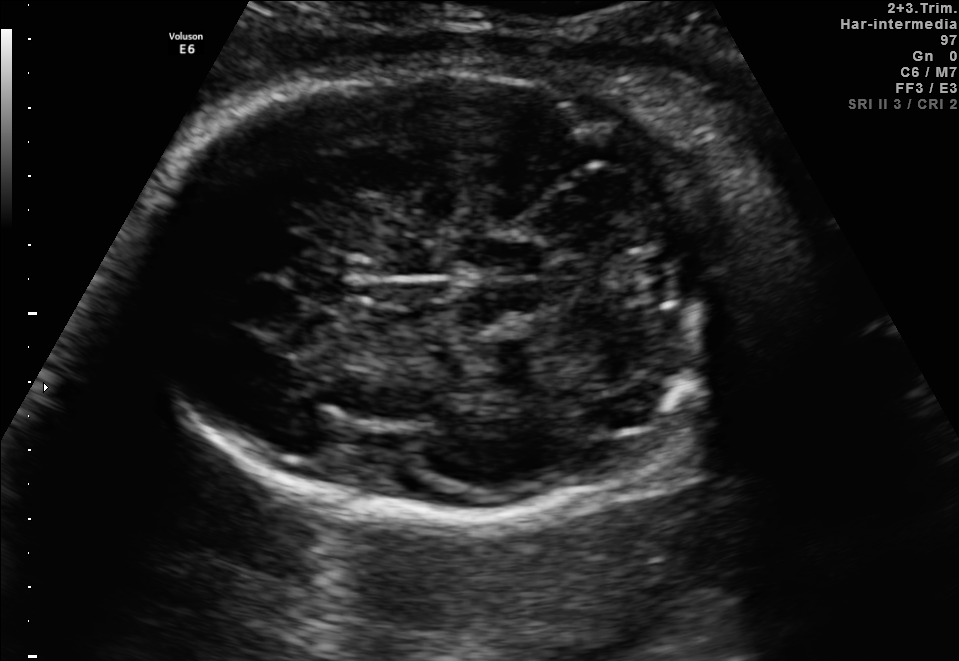
Fetal brain, trans-cerebellum plane. Give [x1,y1,x2,y2] bounding boxes for each visible structure among: fetal head, CSP, LV.

Head: [141,60,746,529]
CSP: [287,262,346,309]